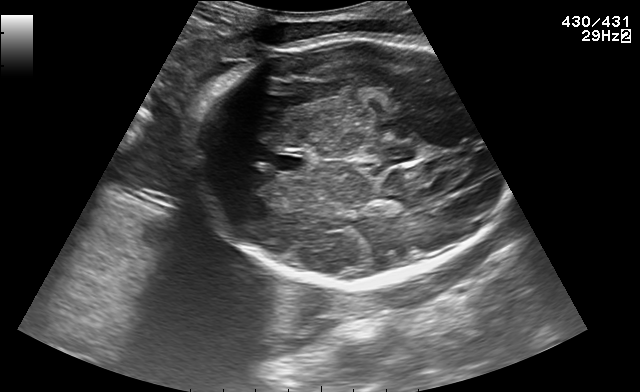
Classify this ultrasound image as one of these — fetal abdomen, fetal brain, fetal femur, fetal thorax, maternal cervix, or other. If it's fetal brain and one of the three standard brain planes (trans-thalamic, trans-cerebellum, trans-ventricular), name which.

Fetal brain (trans-thalamic plane)